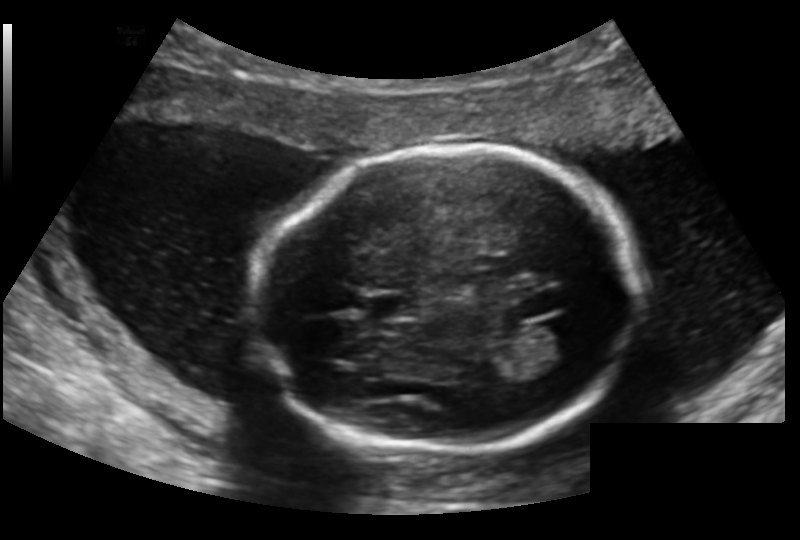
Estimate the fetal head circumference from this 2D ultrasound. Image width: 127.4 mm.

Head circumference: 178.1 mm.